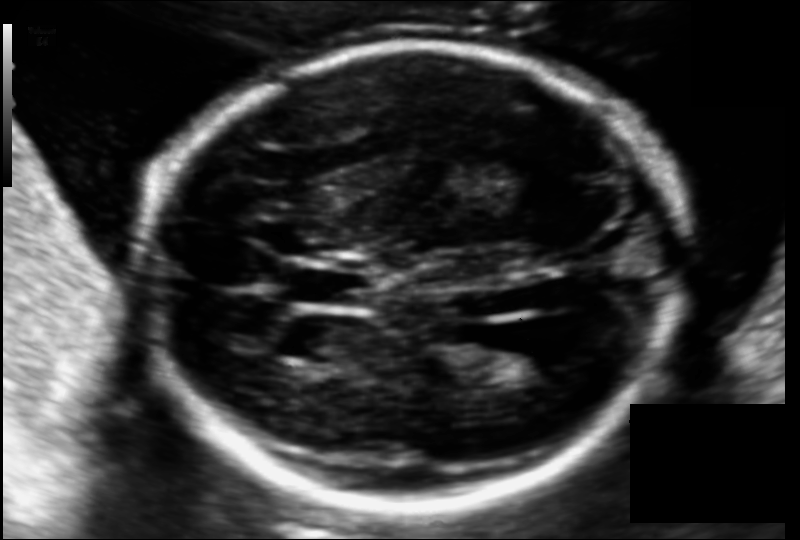
Fetal head ultrasound. Image width: 94.4 mm. Locate the cavum septum pellucidum.

CSP: [290,269,366,307]